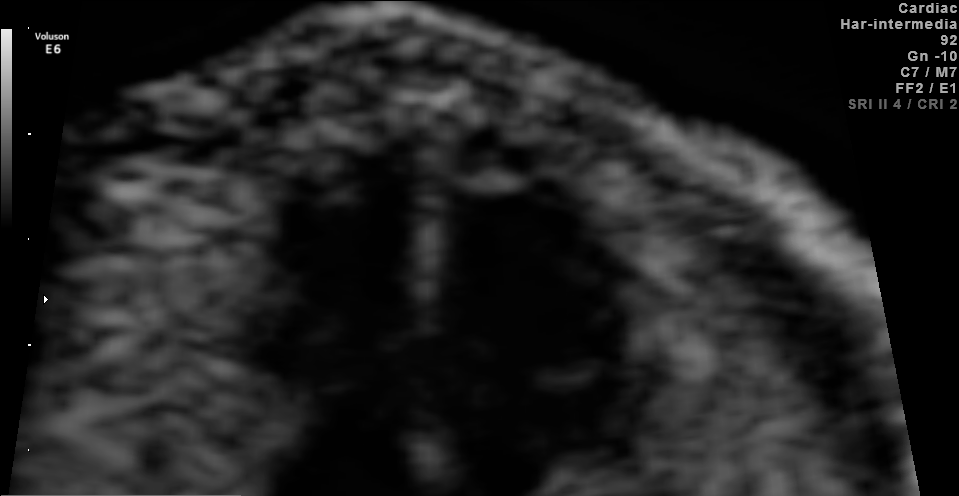
Classify this ultrasound image as one of these — fetal abdomen, fetal brain, fetal femur, fetal thorax, maternal cervix, or other. If it's fetal brain and one of the three standard brain planes (trans-thalamic, trans-cerebellum, trans-ventricular), name which.

Fetal thorax